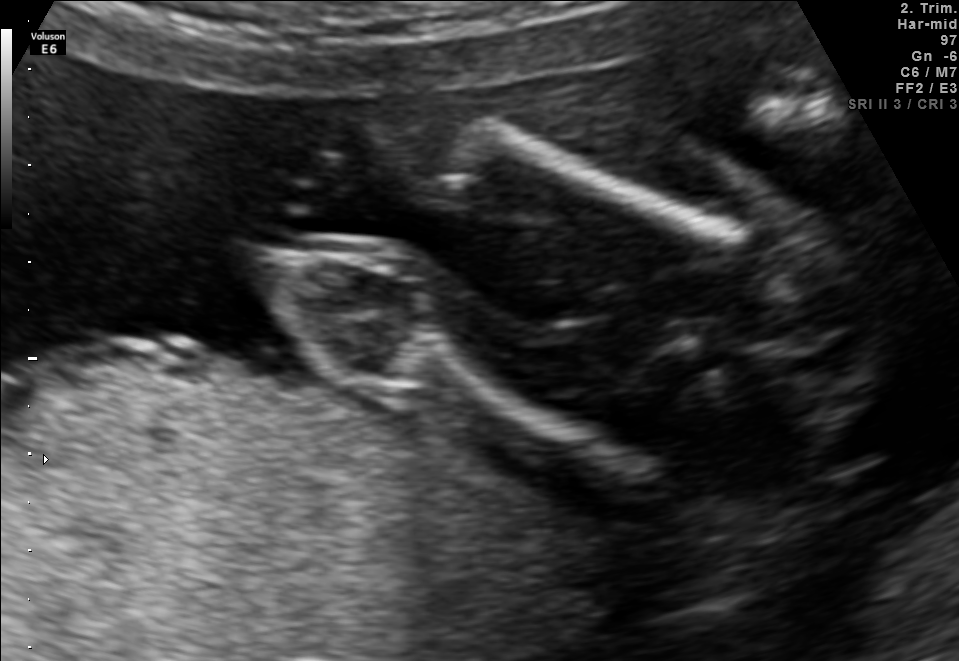
This is a 2D ultrasound frame. Does it show fetal abdomen, fetal brain, fetal femur, fetal thorax, maternal cervix, or other? If it's fetal brain and one of the three standard brain planes (trans-thalamic, trans-cerebellum, trans-ventricular), name which.

Fetal femur